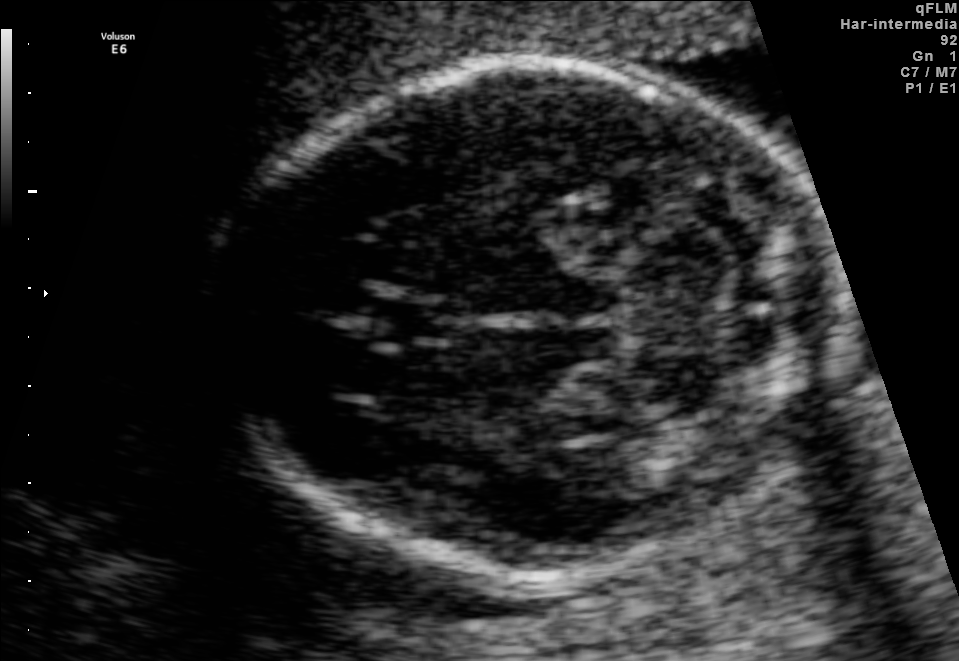
Fetal brain, trans-cerebellum plane. Give [x1,y1,x2,y2] bounding boxes for each visible structure among: fetal head, CSP, LV.

Head: [229,64,838,575]
CSP: [371,297,452,345]